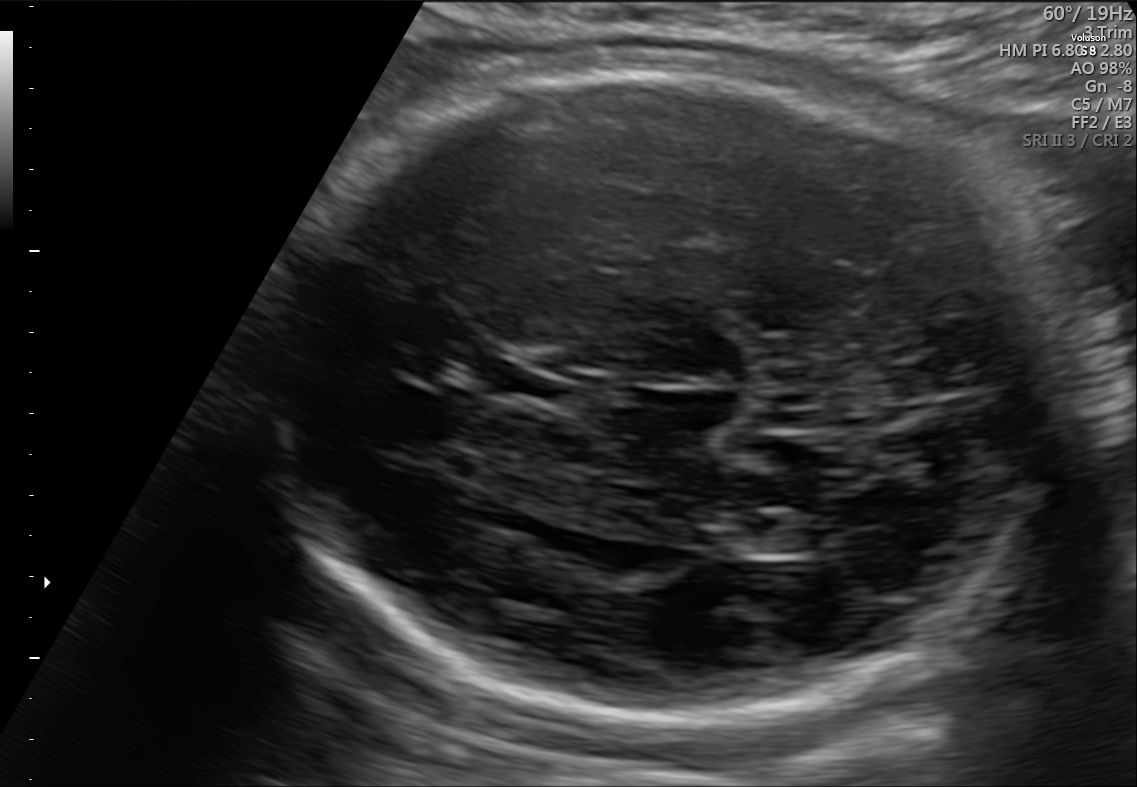
Fetal brain, trans-ventricular plane. Where is the fetal head?

Head bounding box: [260,56,1100,733]